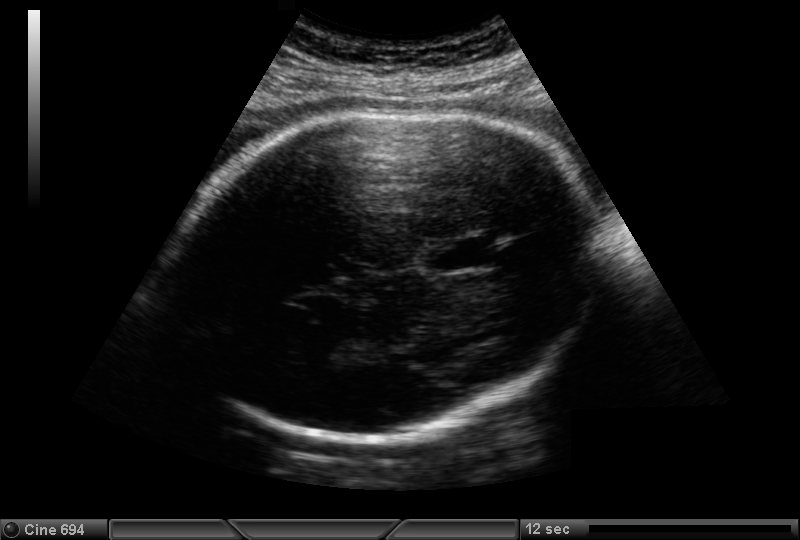
Estimate the fetal head circumference from this 2D ultrasound.

Head circumference: 272.8 mm (image width 176.7 mm).